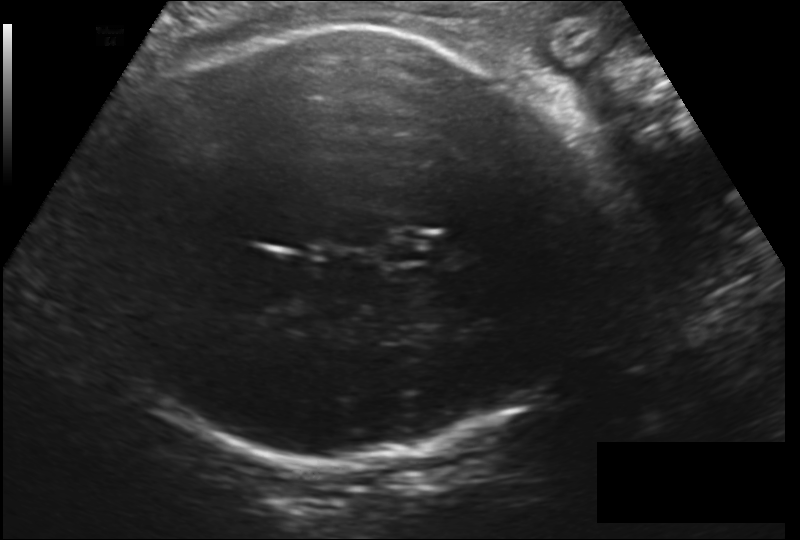
Fetal head ultrasound. Image width: 169.8 mm. Locate the fetal head.

Head: [93,27,609,466]